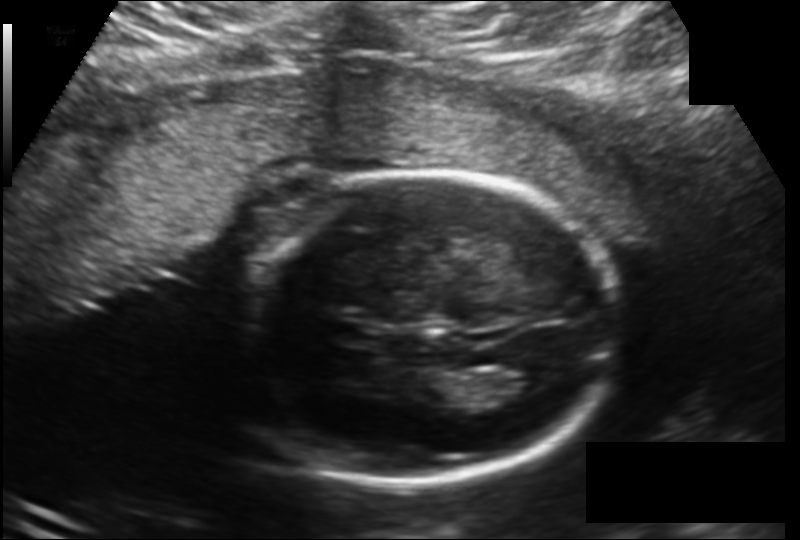
Estimate the fetal head circumference from this 2D ultrasound.

Head circumference: 181.6 mm (image width 132.4 mm).